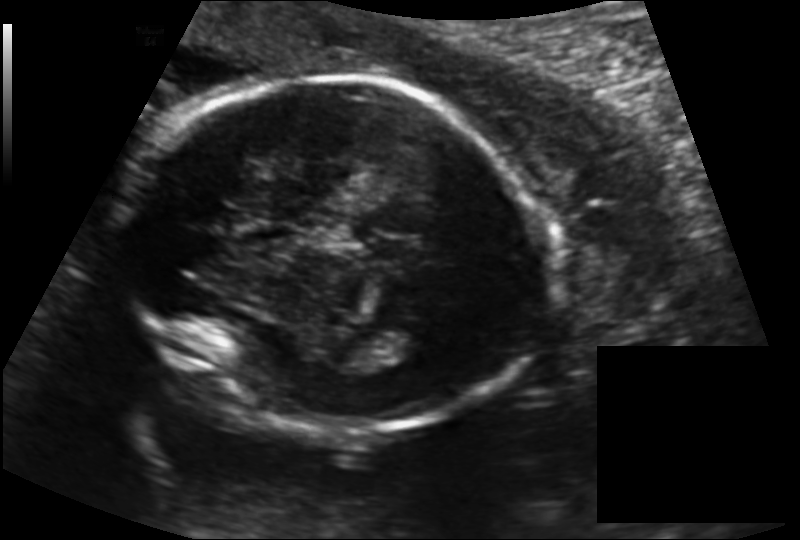
Fetal head ultrasound. Image width: 116.1 mm. Where is the fetal head?

Head bounding box: [123,78,550,433]